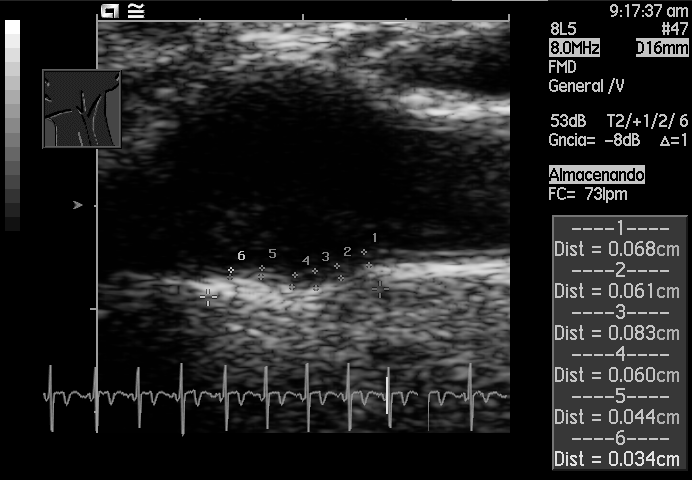
Classify this ultrasound image as one of these — fetal abdomen, fetal brain, fetal femur, fetal thorax, maternal cervix, or other. If it's fetal brain and one of the three standard brain planes (trans-thalamic, trans-cerebellum, trans-ventricular), name which.

Other